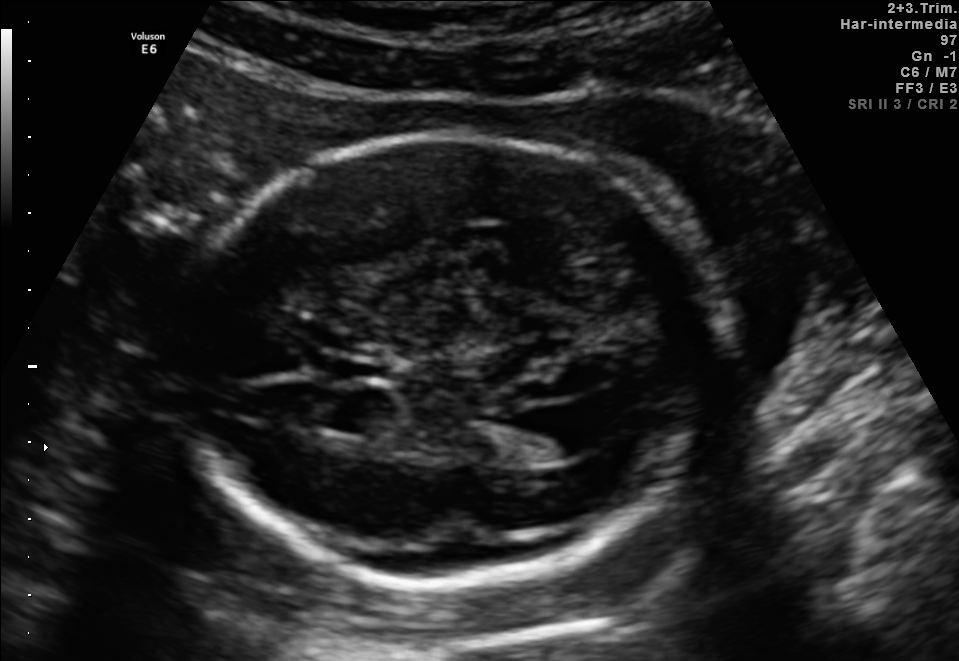
Which standard ultrasound plane is shown: fetal abdomen, fetal brain, fetal femur, fetal thorax, maternal cervix, or other? If it's fetal brain and one of the three standard brain planes (trans-thalamic, trans-cerebellum, trans-ventricular), name which.

Fetal brain (trans-ventricular plane)